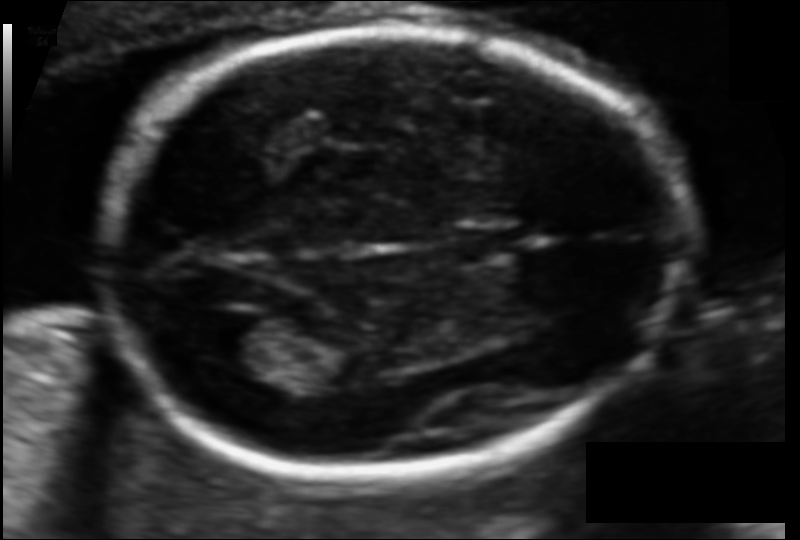
Estimate the fetal head circumference from this 2D ultrasound.

Head circumference: 163.9 mm (image width 77.8 mm).